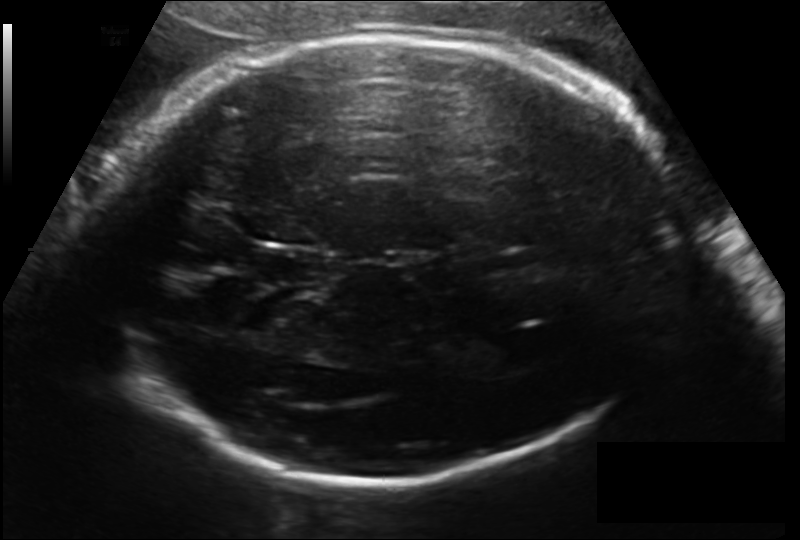
Estimate the fetal head circumference from this 2D ultrasound.

Head circumference: 283.8 mm (image width 136.7 mm).